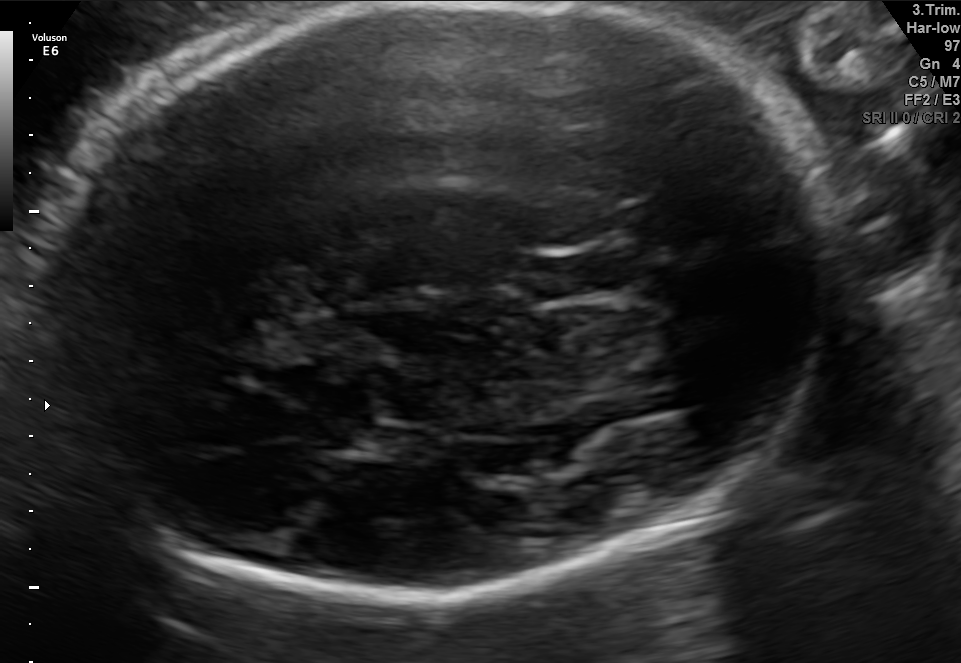
Fetal brain, trans-thalamic plane. Locate the lateral ventricle.

Lateral ventricle: [310,409,390,459]